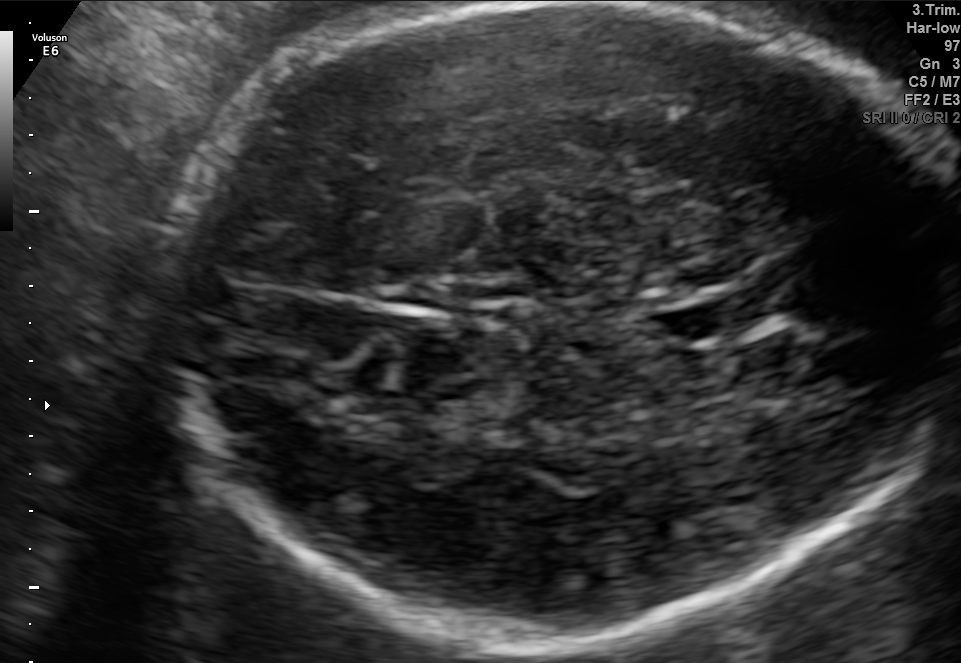
In this fetal brain, trans-thalamic plane, give the bounding box of the cavum septum pellucidum.

[663,296,746,343]